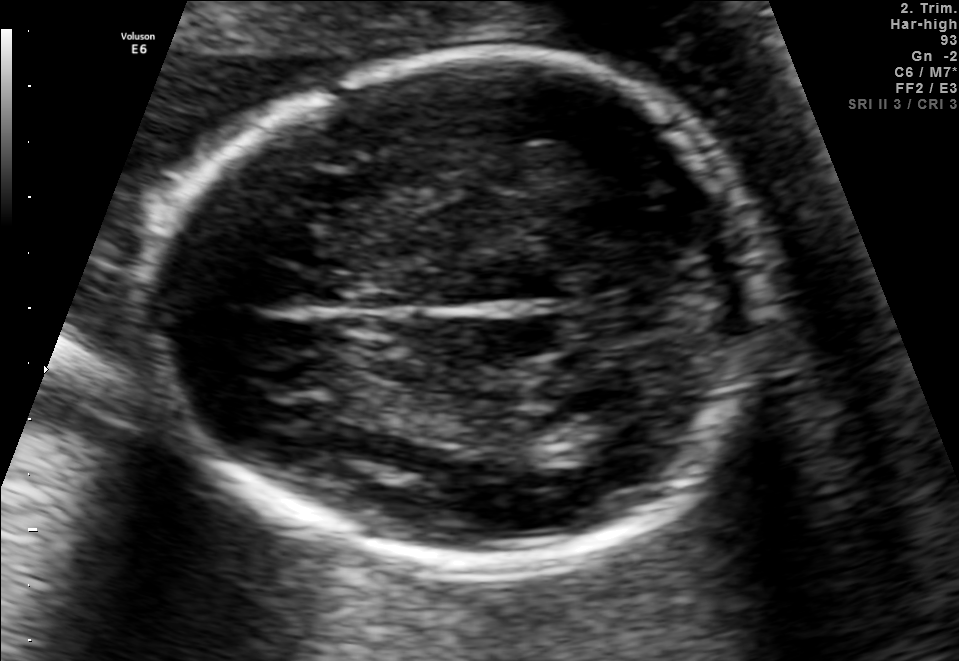
Fetal brain, trans-thalamic plane. Give [x1,y1,x2,y2] bounding boxes for each visible structure among: fetal head, CSP, LV.

Head: [153,57,768,570]